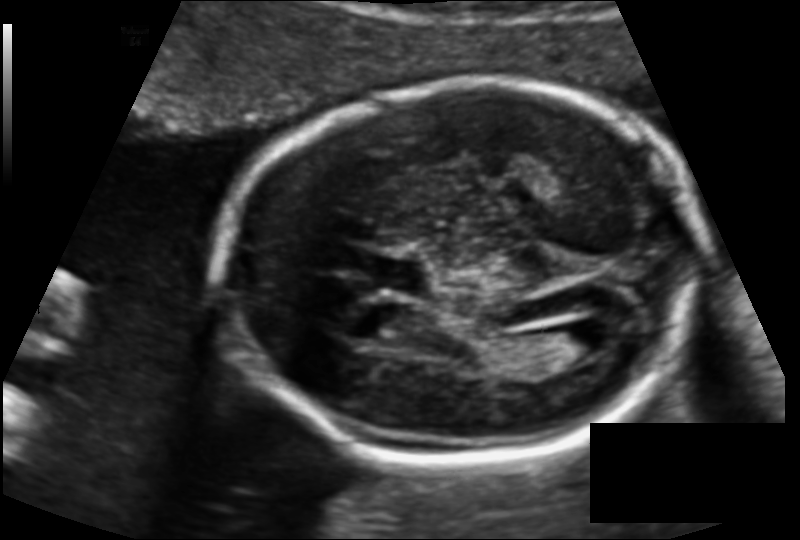
Fetal head ultrasound. Image width: 99.5 mm. Locate the cavum septum pellucidum.

CSP: [361,254,427,295]